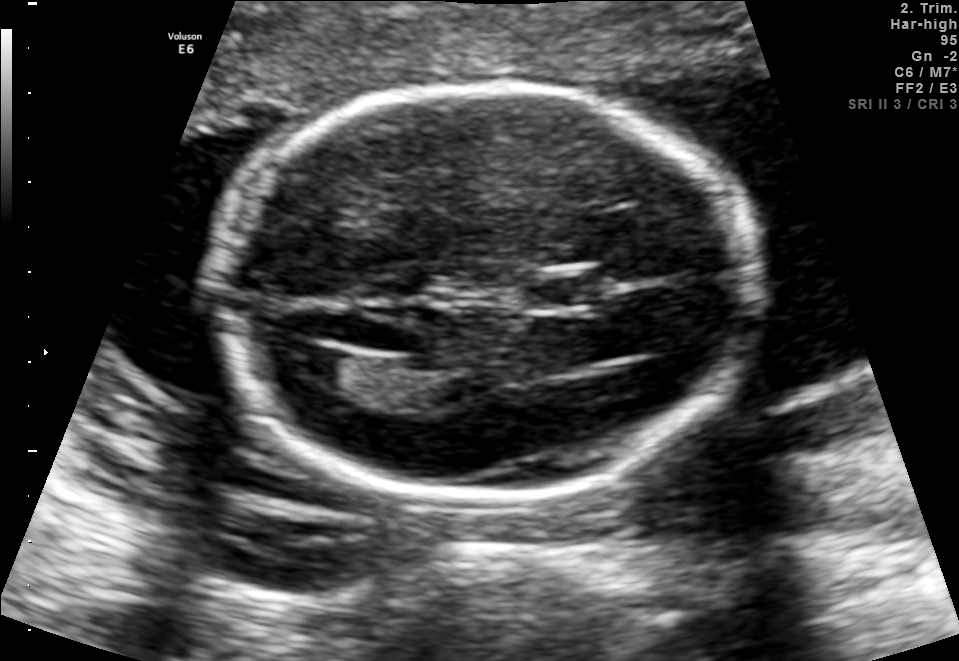
Fetal brain, trans-ventricular plane. Locate the cavum septum pellucidum.

CSP: [521,274,621,309]